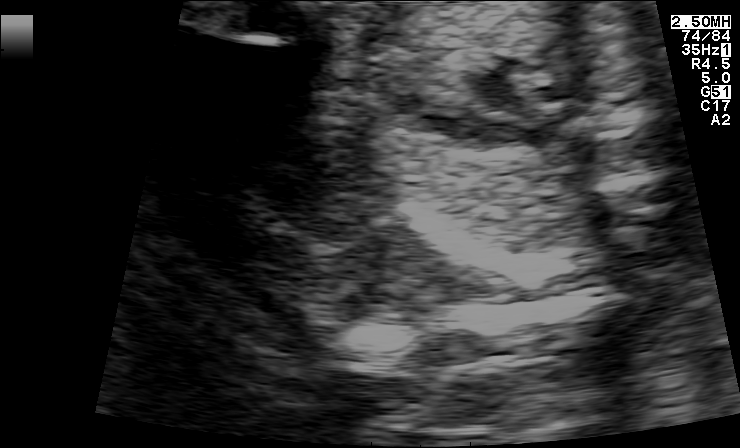
Classify this ultrasound image as one of these — fetal abdomen, fetal brain, fetal femur, fetal thorax, maternal cervix, or other. If it's fetal brain and one of the three standard brain planes (trans-thalamic, trans-cerebellum, trans-ventricular), name which.

Other